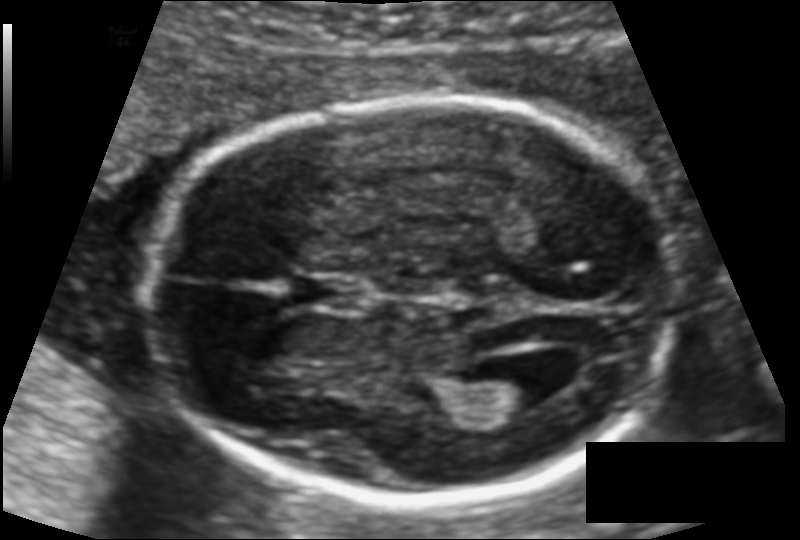
In this fetal head ultrasound, give the bounding box of the fetal head. Image width: 90.3 mm.

[148,96,679,498]